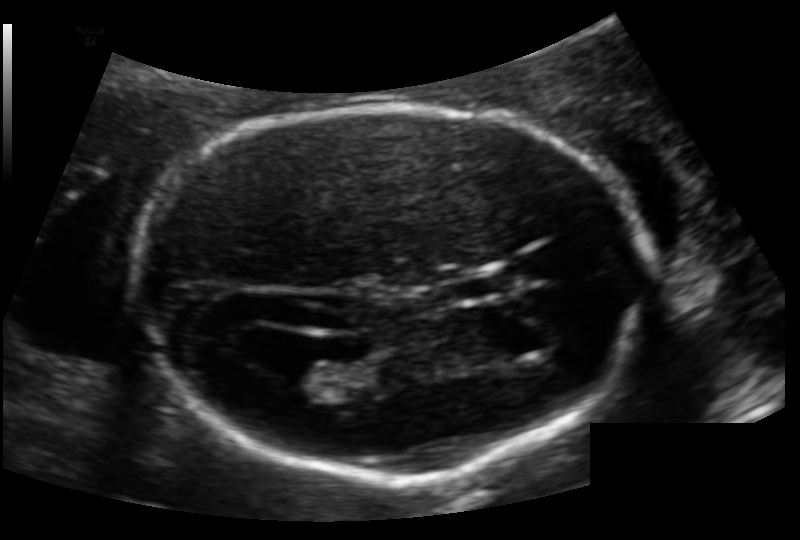
Estimate the fetal head circumference from this 2D ultrasound.

Head circumference: 178.7 mm (image width 99.1 mm).